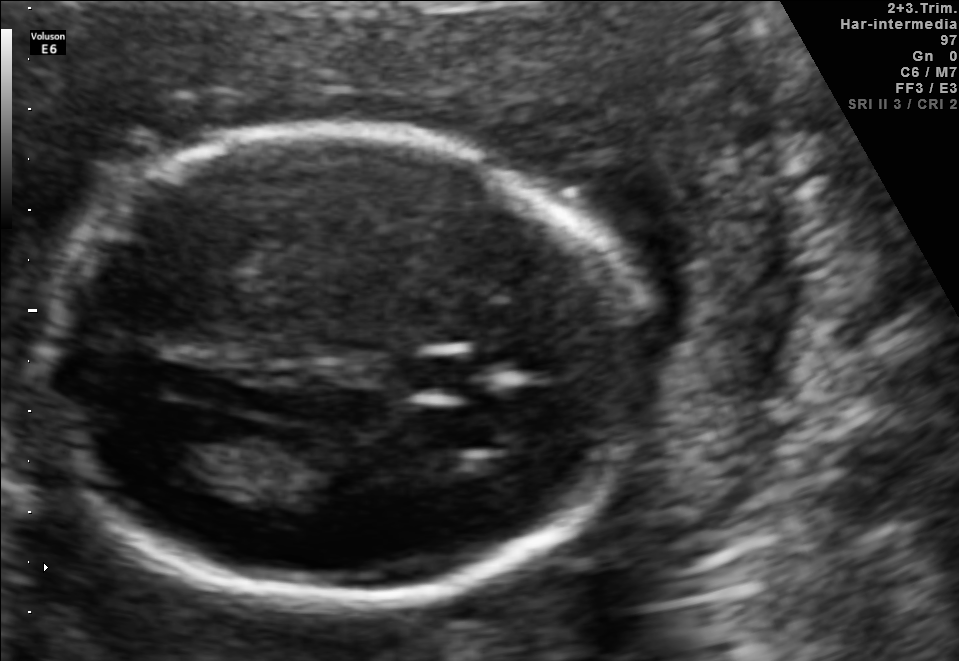
In this fetal brain, trans-ventricular plane, give the bounding box of the fetal head.

[33,118,662,617]